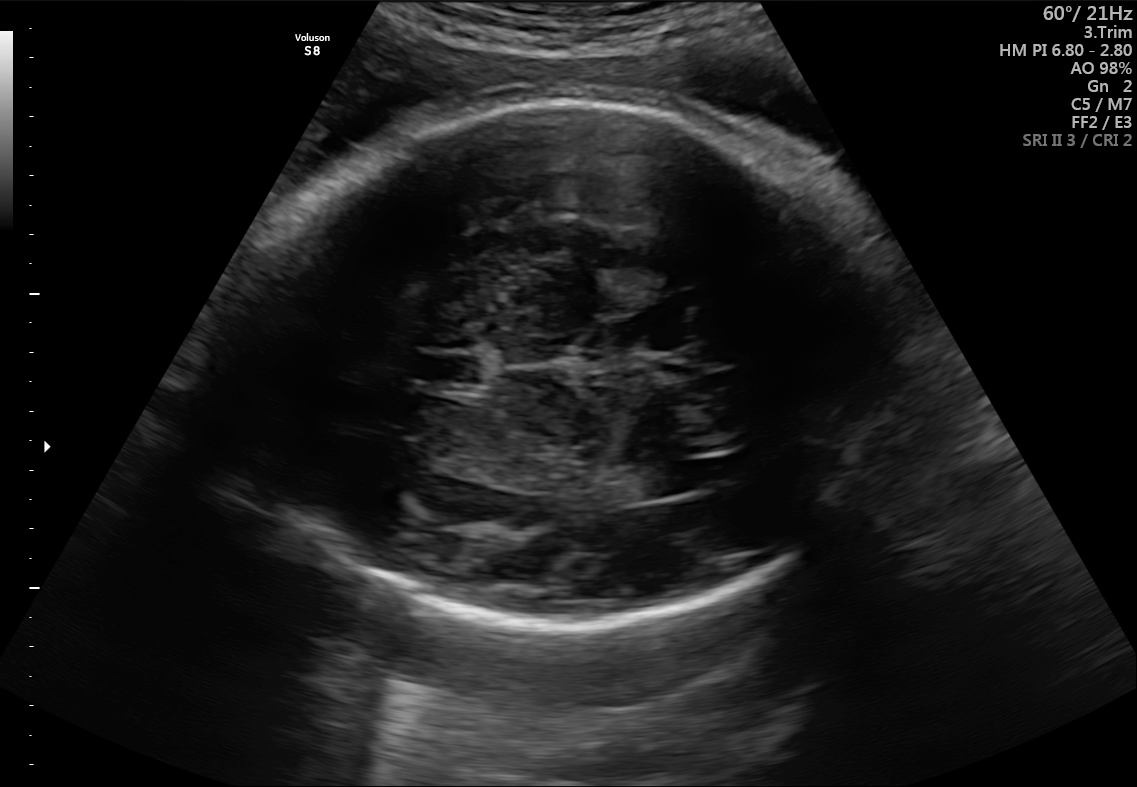
Fetal brain, trans-ventricular plane. Locate the fetal head.

Head: [218,94,914,633]